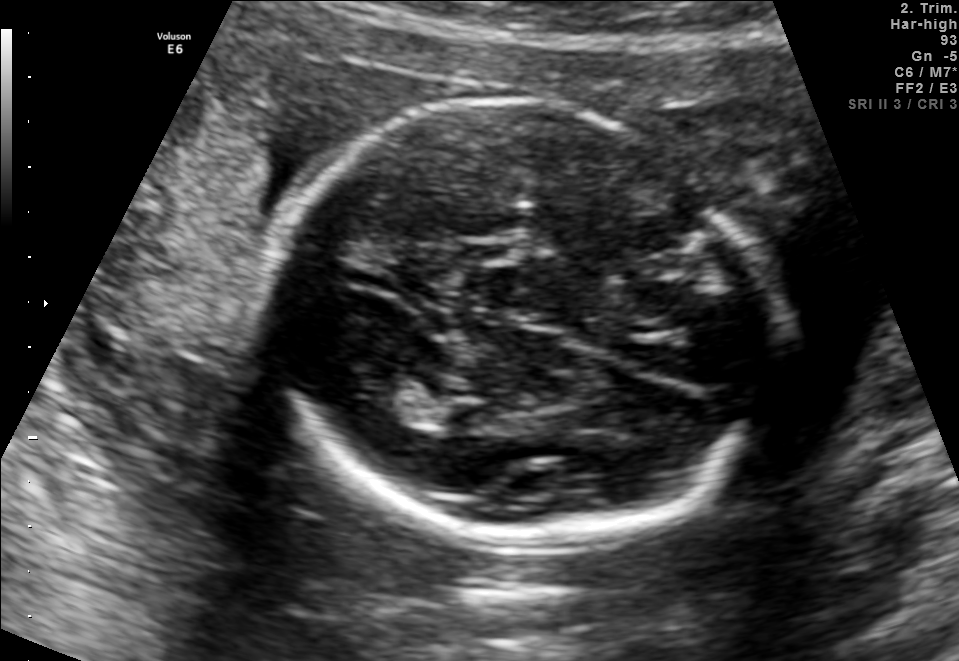
Fetal brain, trans-thalamic plane. Locate the fetal head and, if visible, the cavum septum pellucidum (CSP) and lateral ventricle (LV). Give bounding boxes as [x1,y1,x2,y2].

Head: [269,93,782,532]
Lateral ventricle: [364,375,456,432]